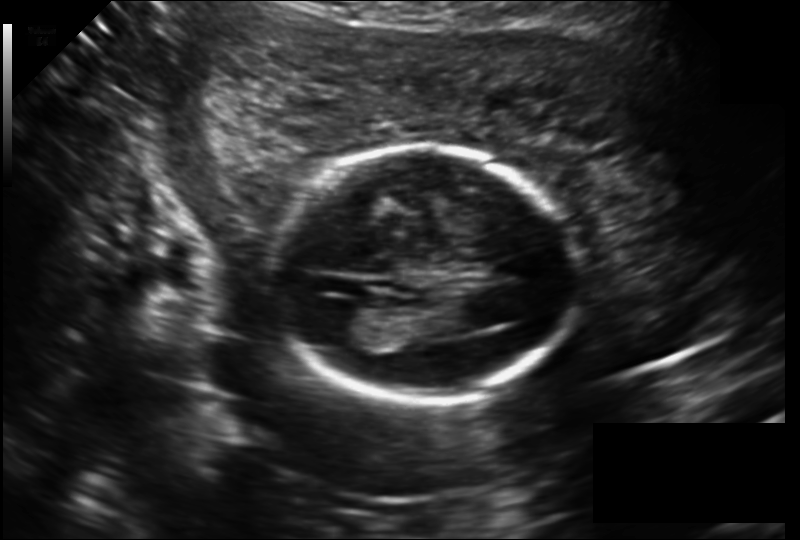
Fetal head ultrasound. Image width: 142.0 mm. Locate the lateral ventricle.

Lateral ventricle: [302,295,363,335]